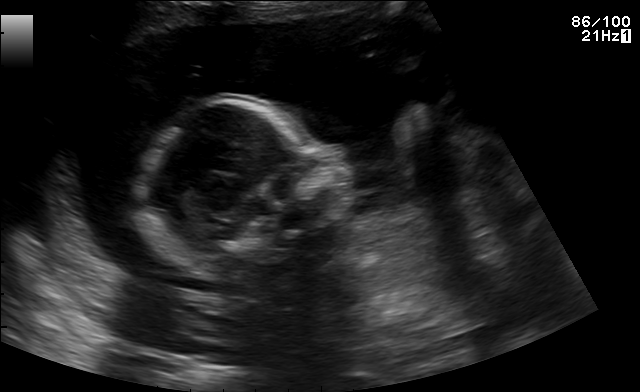
Identify the standard plane in this ultrasound image: fetal abdomen, fetal brain, fetal femur, fetal thorax, maternal cervix, or other. If it's fetal brain and one of the three standard brain planes (trans-thalamic, trans-cerebellum, trans-ventricular), name which.

Other